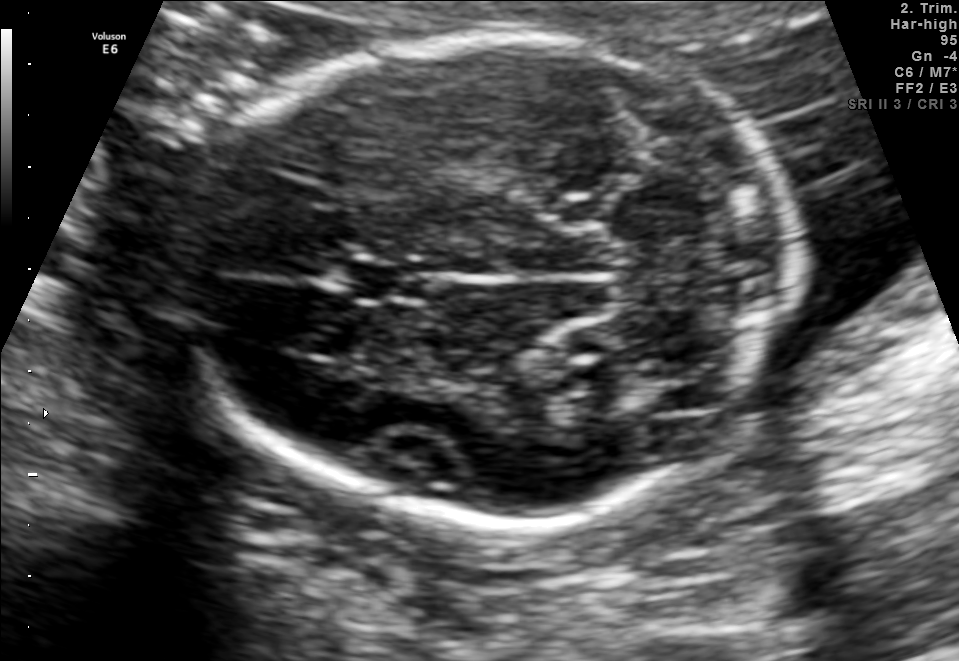
Fetal brain, trans-cerebellum plane. Locate the cavum septum pellucidum.

CSP: [349,259,426,304]